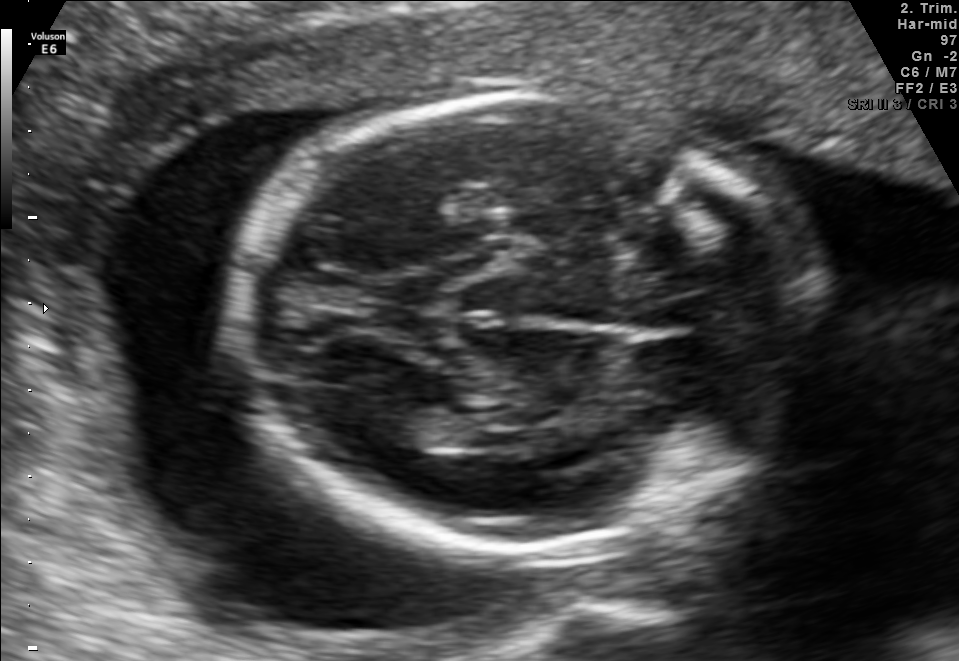
Fetal brain, trans-thalamic plane. Locate the fetal head and, if visible, the cavum septum pellucidum (CSP) and lateral ventricle (LV). Give bounding boxes as [x1,y1,x2,y2].

Head: [225,96,832,547]
Lateral ventricle: [358,392,457,453]